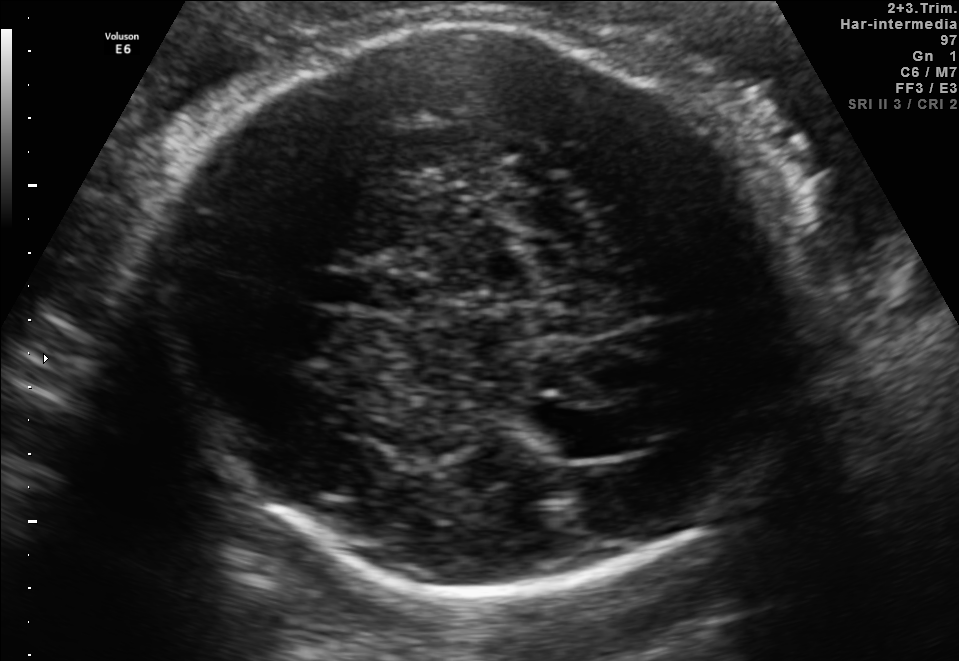
This is a 2D ultrasound frame. Does it show fetal abdomen, fetal brain, fetal femur, fetal thorax, maternal cervix, or other? If it's fetal brain and one of the three standard brain planes (trans-thalamic, trans-cerebellum, trans-ventricular), name which.

Fetal brain (trans-thalamic plane)